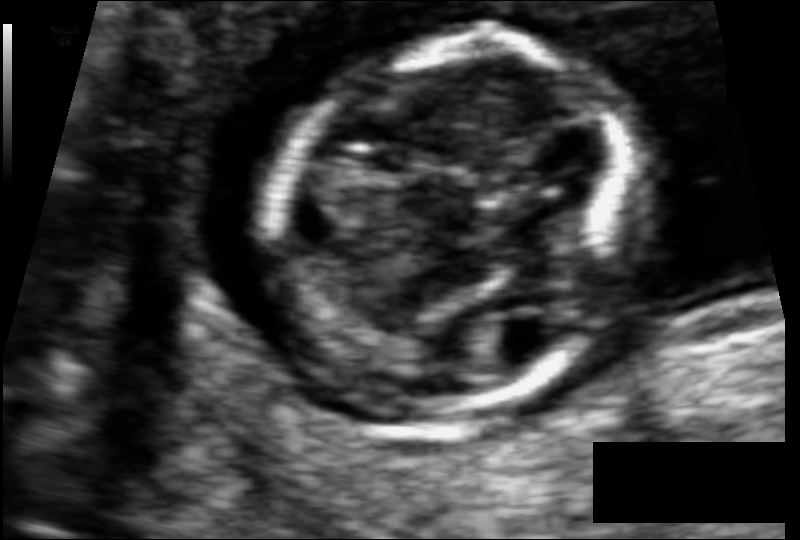
Measure the fetal head circumference shown in this ultrasound image. Image width: 49.9 mm.

Head circumference: 76.2 mm.